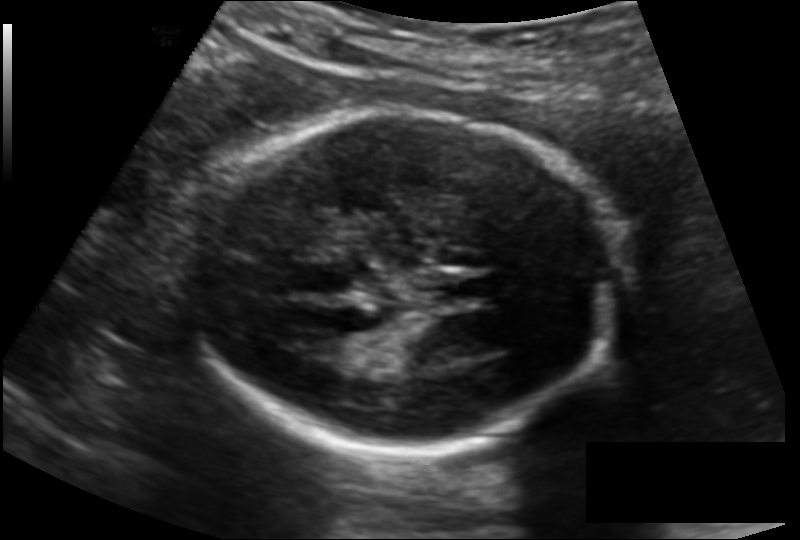
In this fetal head ultrasound, give the bounding box of the fetal head. Image width: 107.6 mm.

[191,112,626,454]